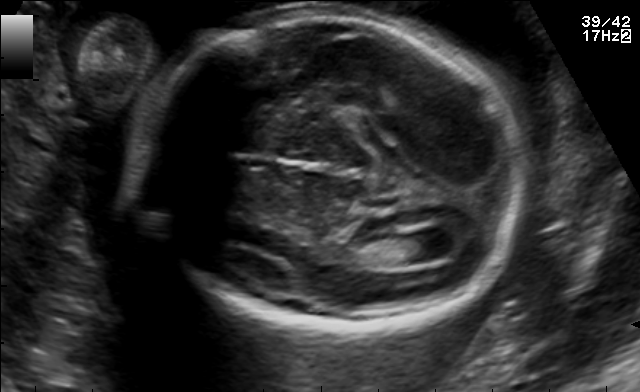
In this fetal brain, trans-ventricular plane, give the bounding box of the fetal head.

[128,3,537,334]